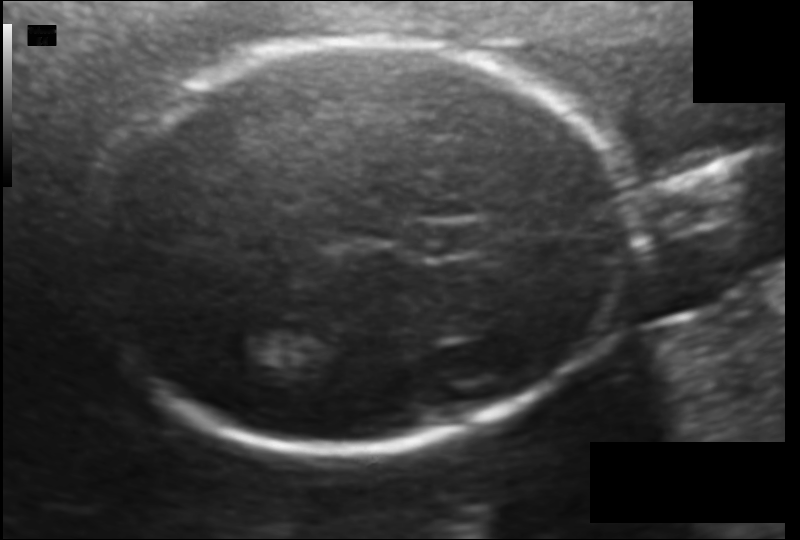
In this fetal head ultrasound, give bounding boxes for the head outline, cavum septum pellucidum (CSP), and lateral ventricle (LV), where visible. Image width: 90.8 mm.

Head: [85,40,626,449]
CSP: [414,217,487,261]
Lateral ventricle: [226,329,295,368]